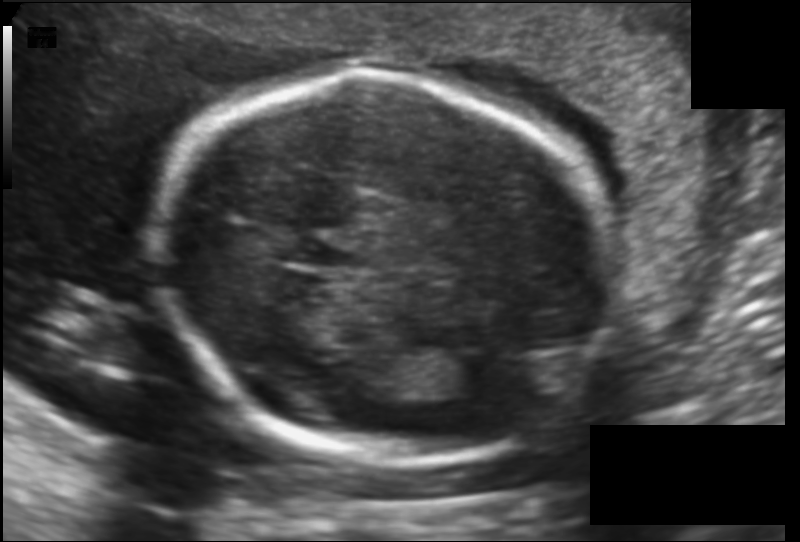
What is the fetal head circumference? Image width is 103.7 mm.

179.9 mm